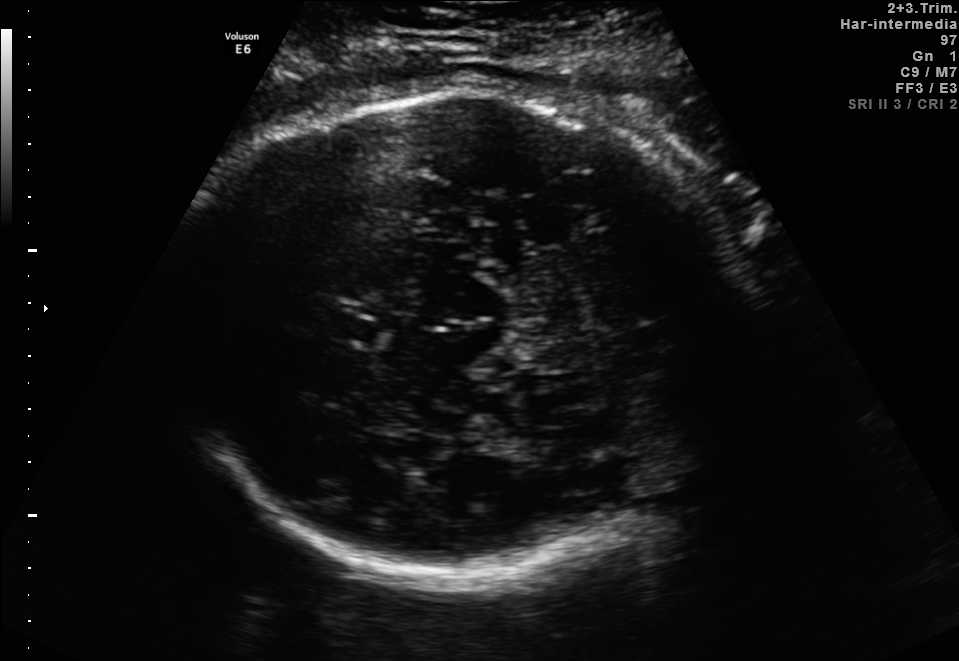
In this fetal brain, trans-thalamic plane, give the bounding box of the fetal head.

[164,87,753,574]